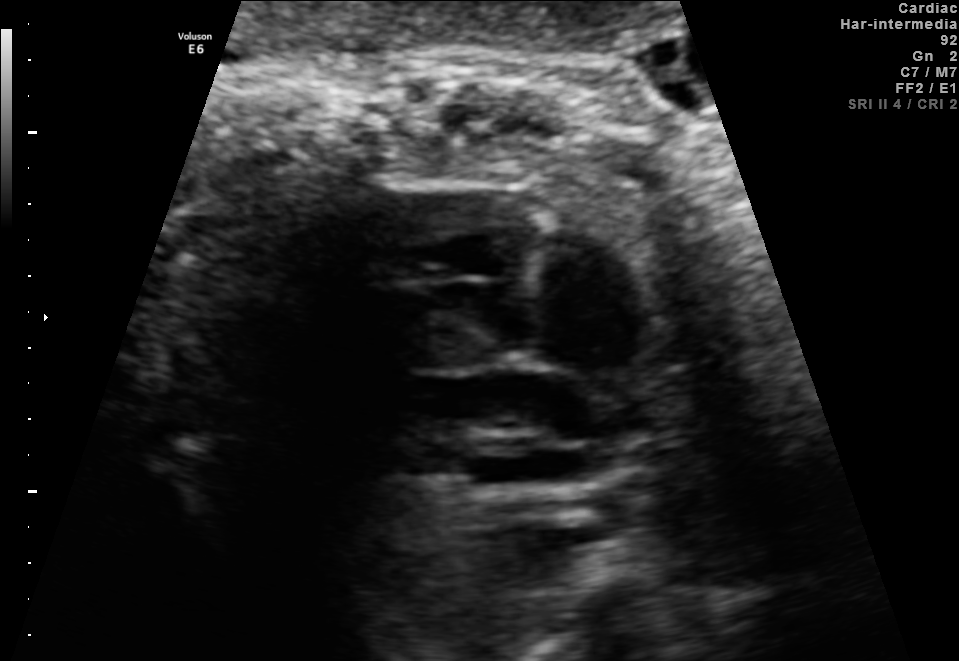
Classify this ultrasound image as one of these — fetal abdomen, fetal brain, fetal femur, fetal thorax, maternal cervix, or other. If it's fetal brain and one of the three standard brain planes (trans-thalamic, trans-cerebellum, trans-ventricular), name which.

Fetal thorax